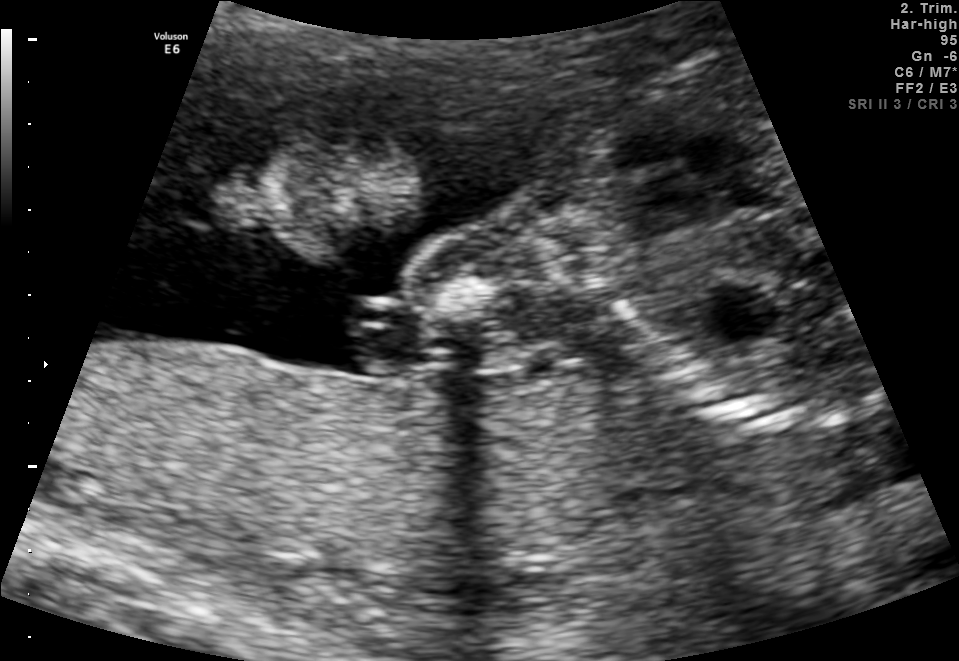
Which standard ultrasound plane is shown: fetal abdomen, fetal brain, fetal femur, fetal thorax, maternal cervix, or other? If it's fetal brain and one of the three standard brain planes (trans-thalamic, trans-cerebellum, trans-ventricular), name which.

Other